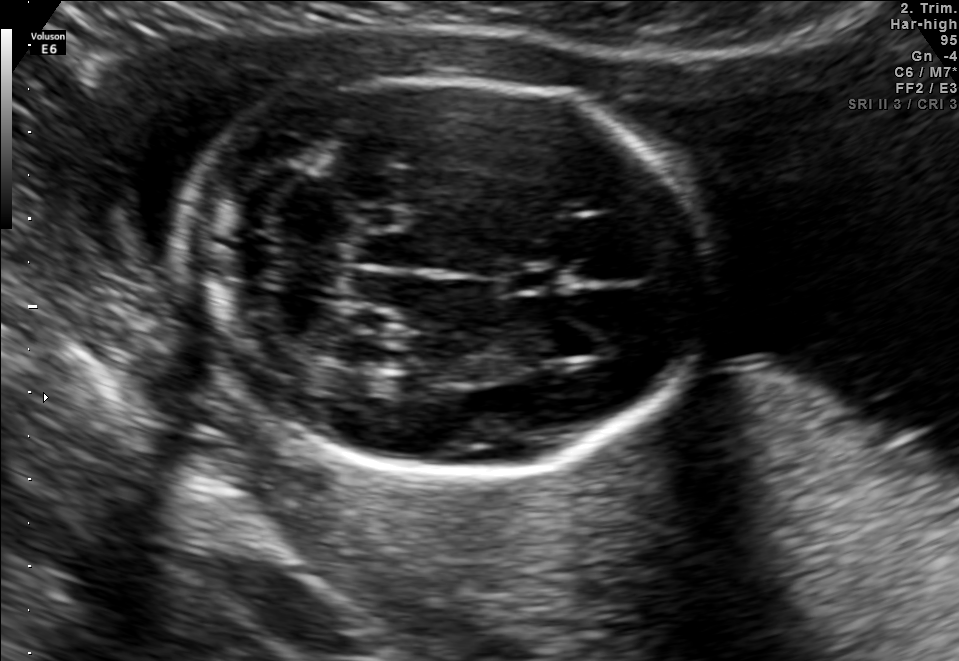
Fetal brain, trans-cerebellum plane. Locate the fetal head and, if visible, the cavum septum pellucidum (CSP) and lateral ventricle (LV). Give bounding boxes as [x1,y1,x2,y2].

Head: [184,78,711,477]
CSP: [504,262,564,298]